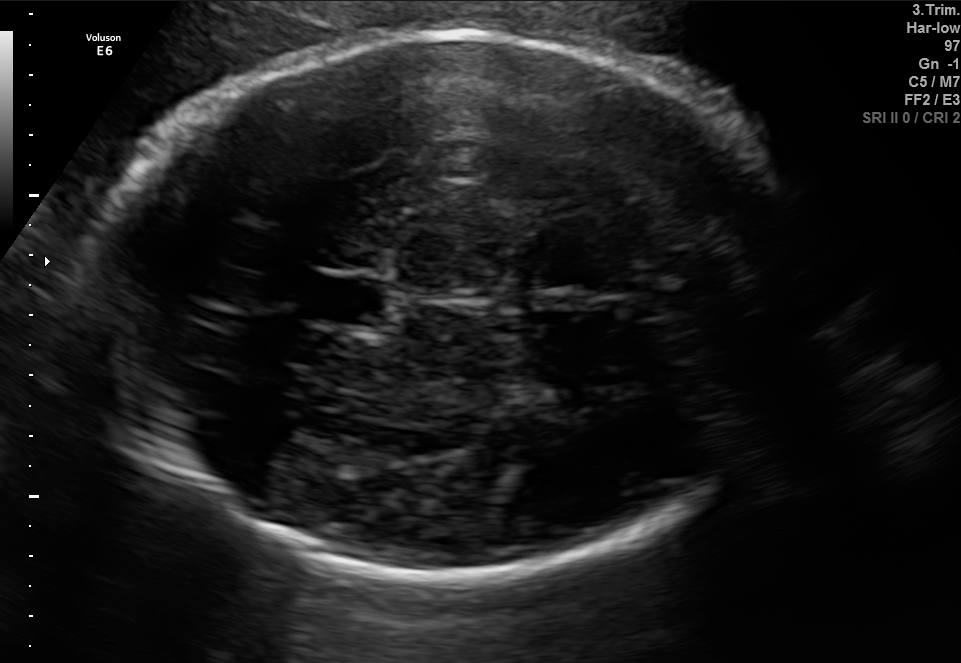
In this fetal brain, trans-thalamic plane, give the bounding box of the fetal head.

[91,34,810,577]